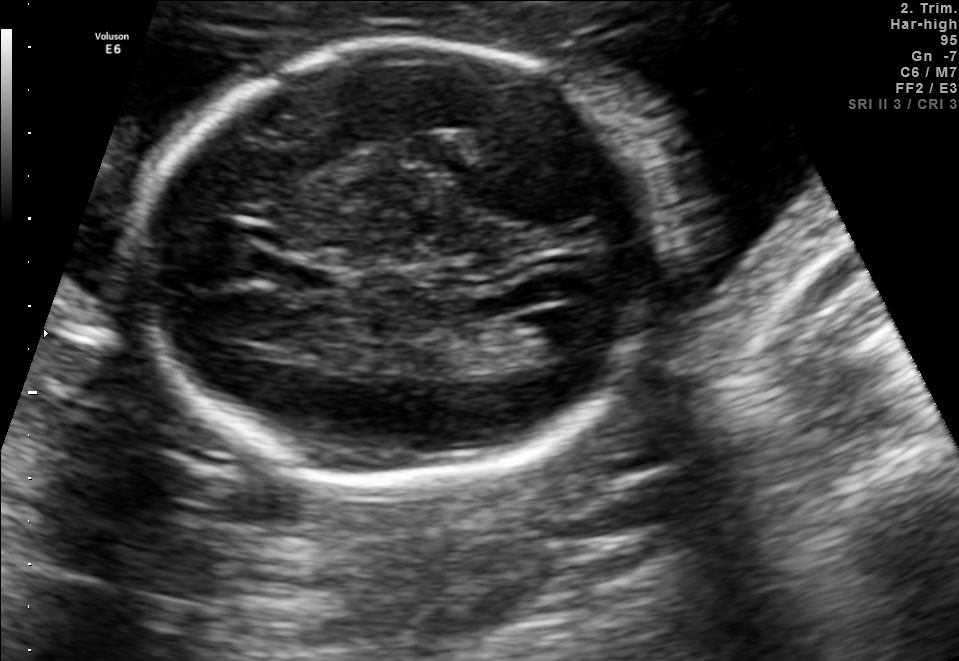
Fetal brain, trans-ventricular plane. Where is the fetal head?

Head bounding box: [122,33,687,488]